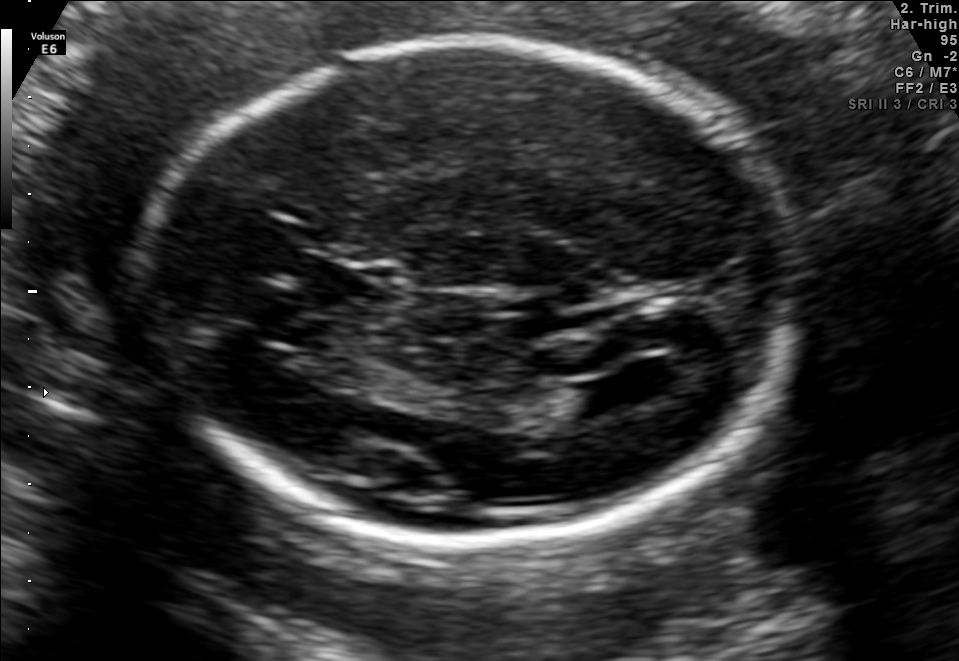
Fetal brain, trans-ventricular plane. Locate the lateral ventricle.

Lateral ventricle: [566,373,634,421]